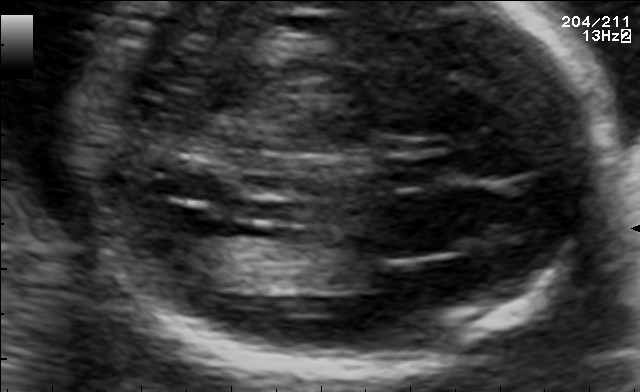
Which standard ultrasound plane is shown: fetal abdomen, fetal brain, fetal femur, fetal thorax, maternal cervix, or other? If it's fetal brain and one of the three standard brain planes (trans-thalamic, trans-cerebellum, trans-ventricular), name which.

Fetal brain (trans-ventricular plane)